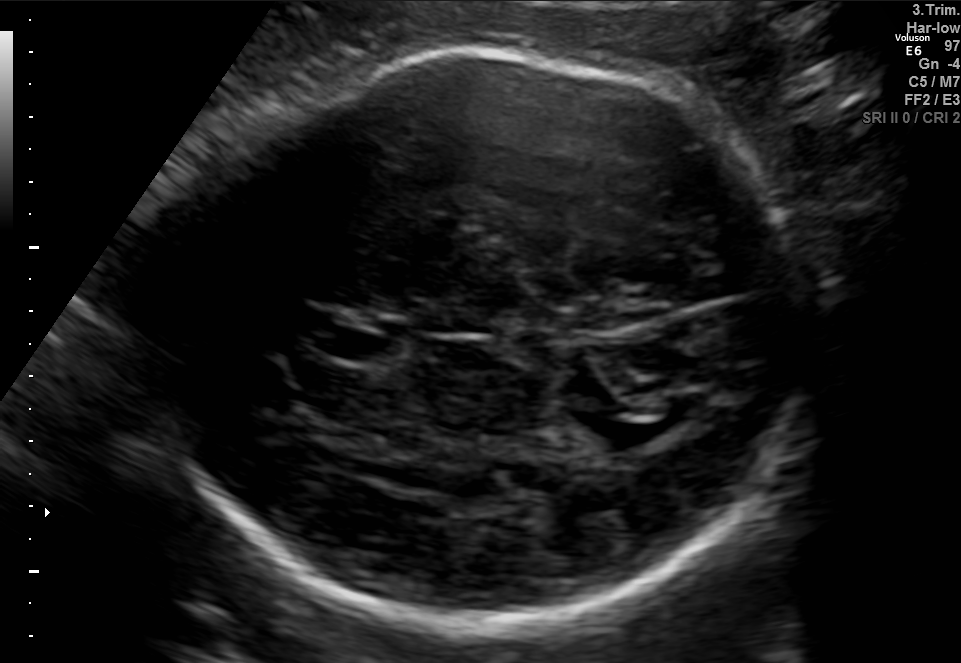
In this fetal brain, trans-thalamic plane, give the bounding box of the fetal head.

[143,52,824,627]